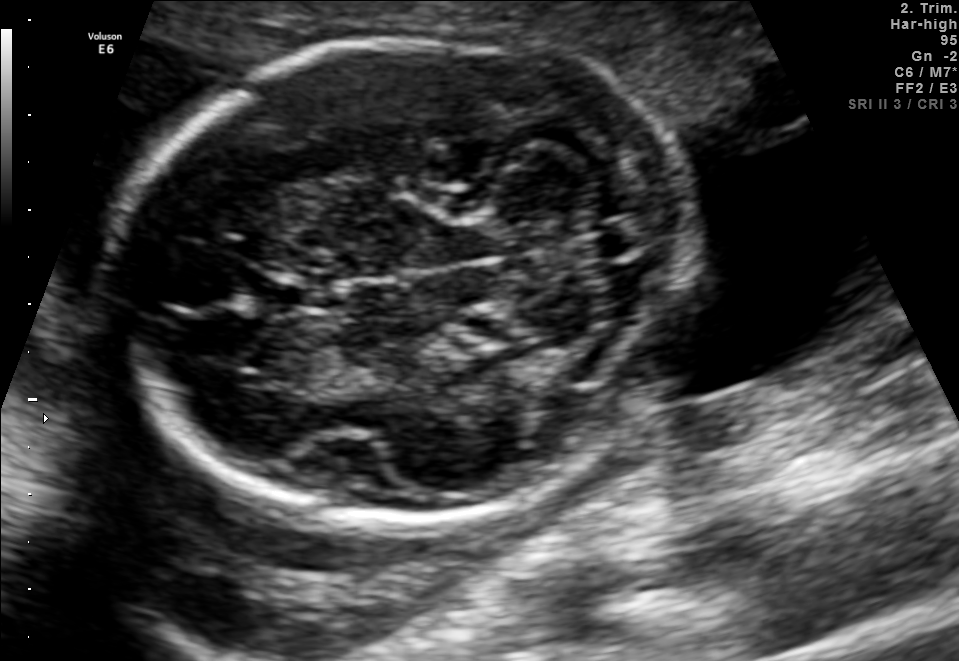
Fetal brain, trans-cerebellum plane. Give [x1,y1,x2,y2] bounding boxes for each visible structure among: fetal head, CSP, LV.

Head: [117,38,682,527]
CSP: [270,282,326,314]